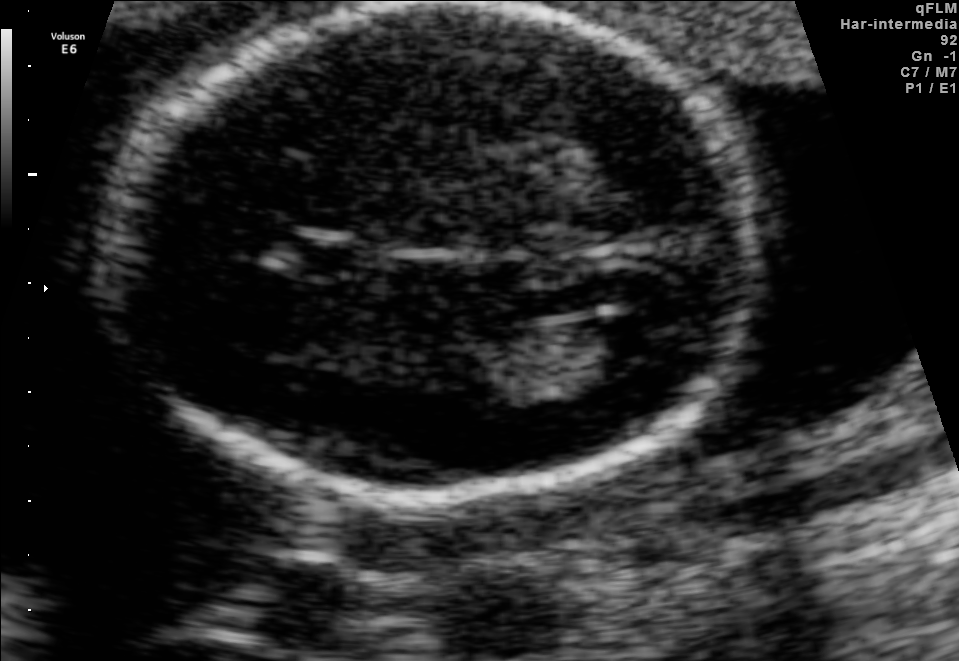
Fetal brain, trans-ventricular plane. Locate the cavum septum pellucidum.

CSP: [279,234,370,278]